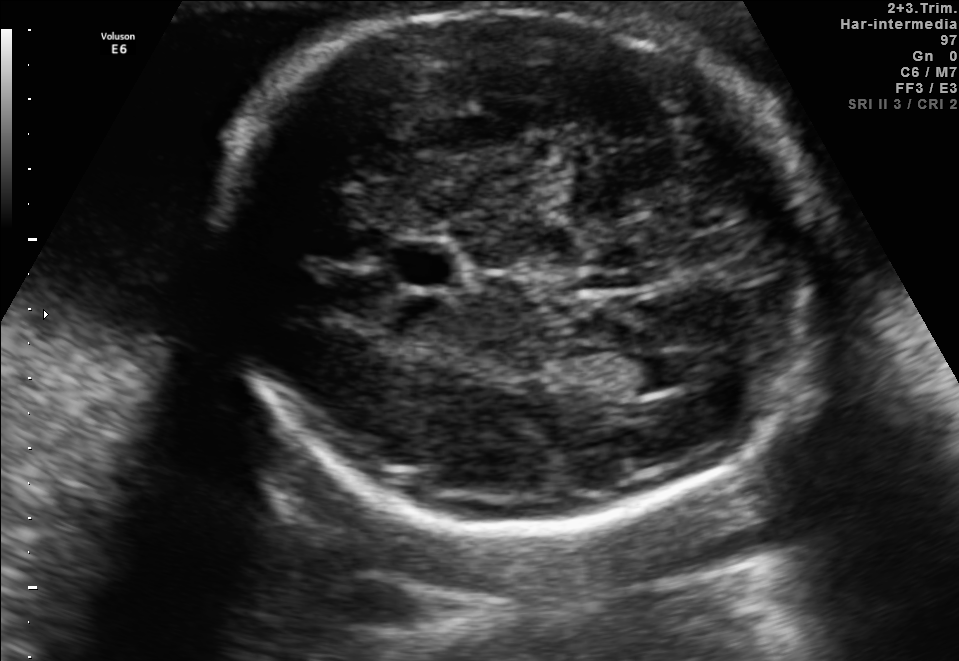
Fetal brain, trans-ventricular plane. Locate the fetal head and, if visible, the cavum septum pellucidum (CSP) and lateral ventricle (LV). Give bounding boxes as [x1,y1,x2,y2].

Head: [184,2,853,539]
CSP: [381,242,467,288]
Lateral ventricle: [623,343,701,397]